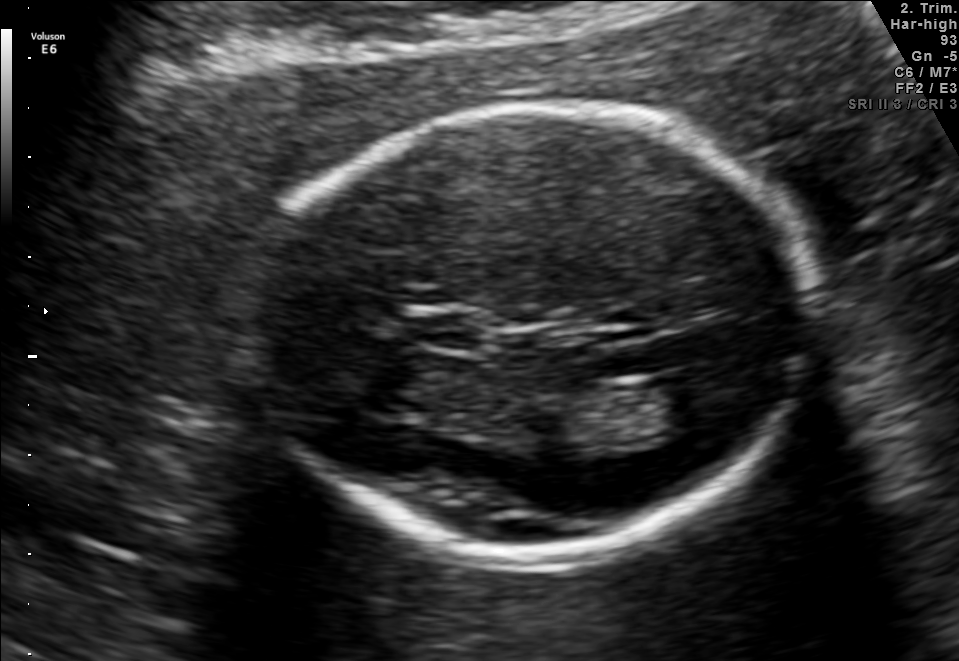
Fetal brain, trans-thalamic plane. Locate the fetal head.

Head: [253,105,810,550]